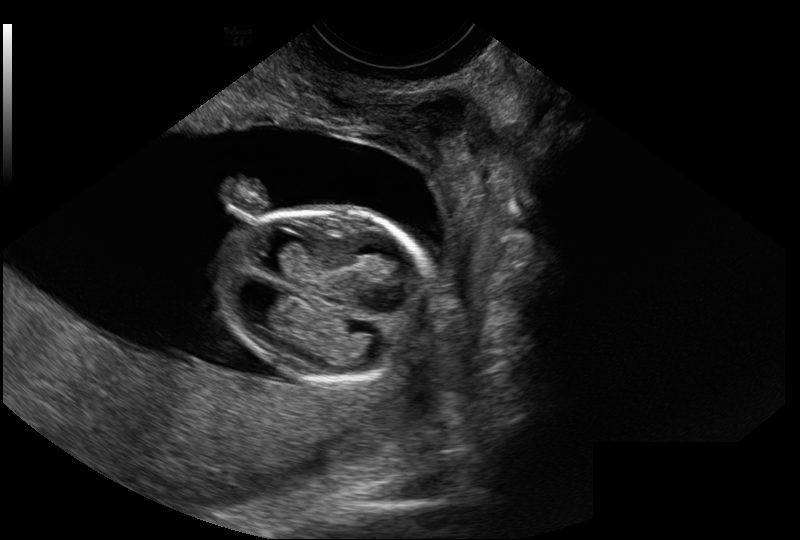
In this fetal head ultrasound, give bounding boxes for the head outline, cavum septum pellucidum (CSP), and lateral ventricle (LV), where visible. Image width: 91.6 mm.

Head: [216,210,435,382]